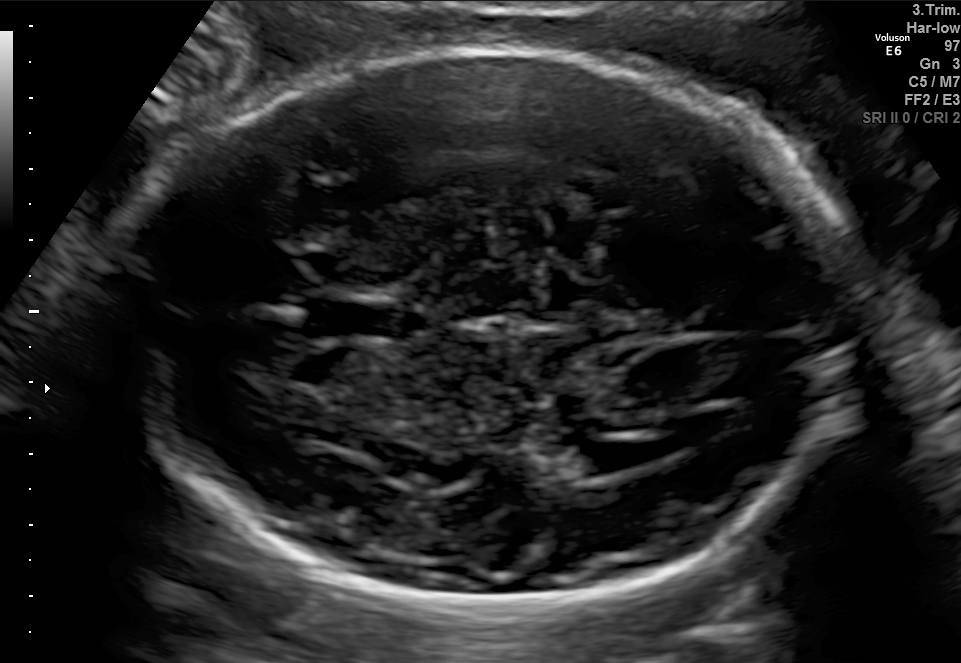
Fetal brain, trans-ventricular plane. Give [x1,y1,x2,y2] bounding boxes for each visible structure among: fetal head, CSP, LV.

Head: [112,44,875,617]
CSP: [308,297,395,338]
Lateral ventricle: [573,434,660,481]